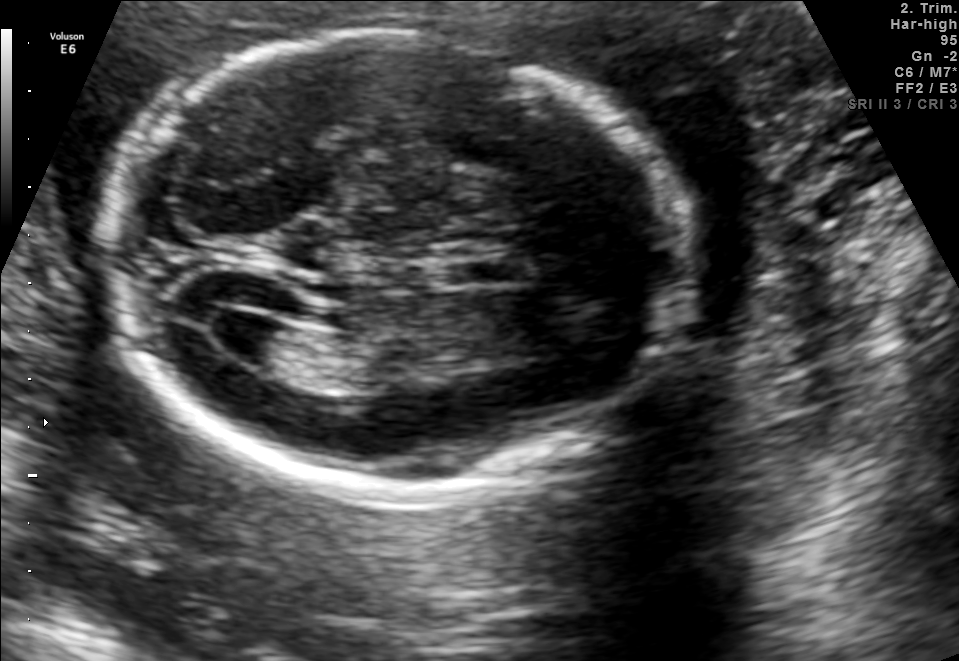
Fetal brain, trans-ventricular plane. Locate the fetal head.

Head: [92,28,701,503]